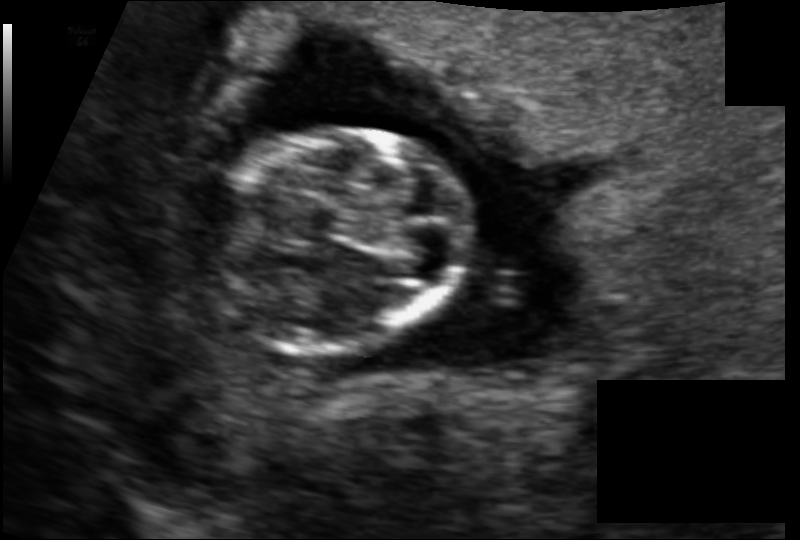
In this fetal head ultrasound, give the bounding box of the fetal head. Image width: 77.7 mm.

[204,129,468,349]